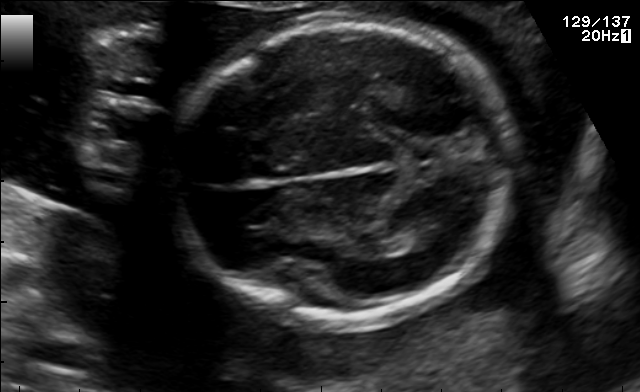
Fetal brain, trans-thalamic plane. Locate the fetal head.

Head: [171,25,515,323]